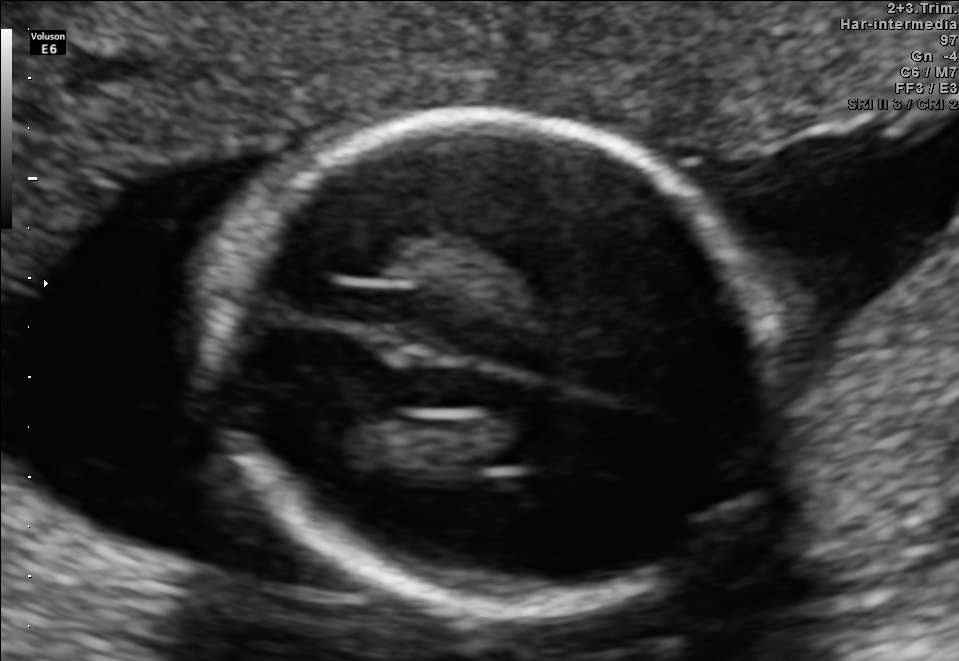
This is a 2D ultrasound frame. Does it show fetal abdomen, fetal brain, fetal femur, fetal thorax, maternal cervix, or other? If it's fetal brain and one of the three standard brain planes (trans-thalamic, trans-cerebellum, trans-ventricular), name which.

Fetal brain